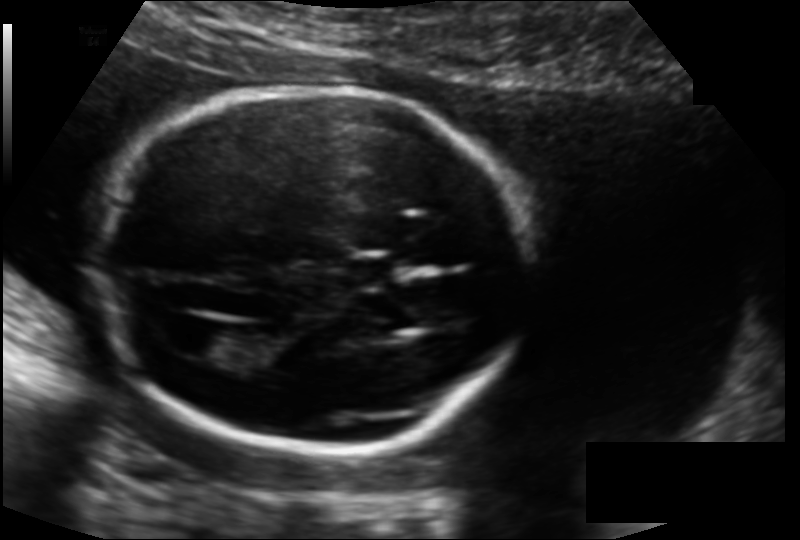
Measure the fetal head circumference shown in this ultrasound image. Image width: 107.7 mm.

Head circumference: 174.6 mm.